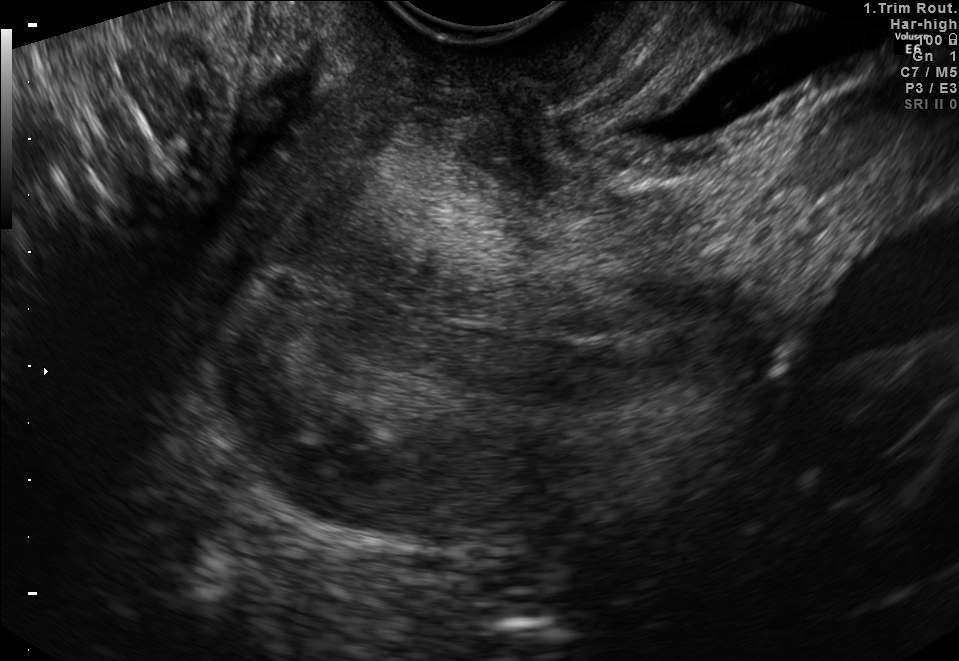
Which standard ultrasound plane is shown: fetal abdomen, fetal brain, fetal femur, fetal thorax, maternal cervix, or other? If it's fetal brain and one of the three standard brain planes (trans-thalamic, trans-cerebellum, trans-ventricular), name which.

Maternal cervix